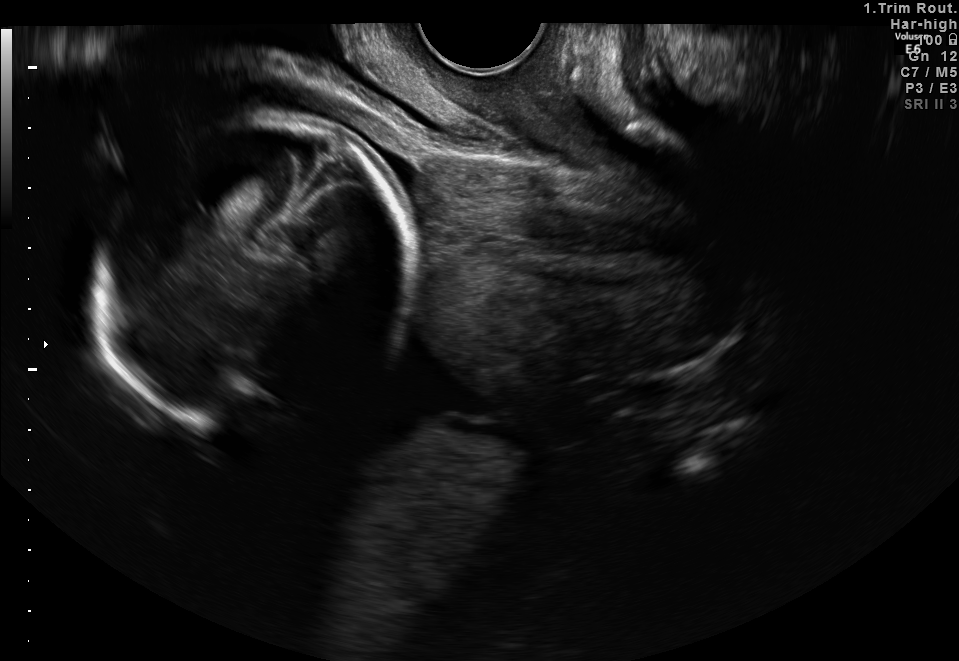
This is a 2D ultrasound frame. Does it show fetal abdomen, fetal brain, fetal femur, fetal thorax, maternal cervix, or other? If it's fetal brain and one of the three standard brain planes (trans-thalamic, trans-cerebellum, trans-ventricular), name which.

Maternal cervix